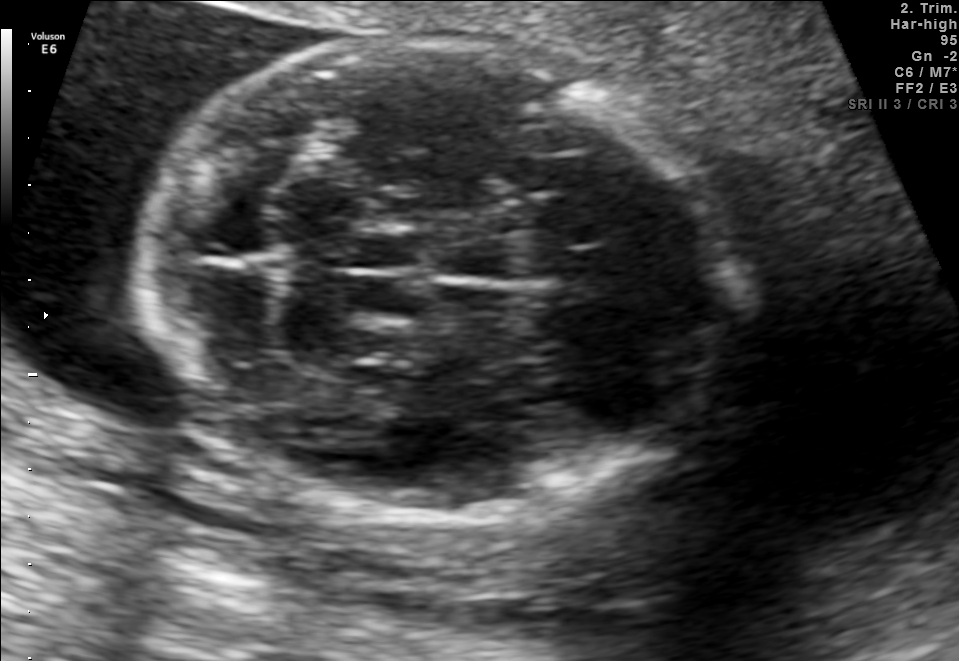
Fetal brain, trans-cerebellum plane. Give [x1,y1,x2,y2] bounding boxes for each visible structure among: fetal head, CSP, LV.

Head: [143,38,726,525]